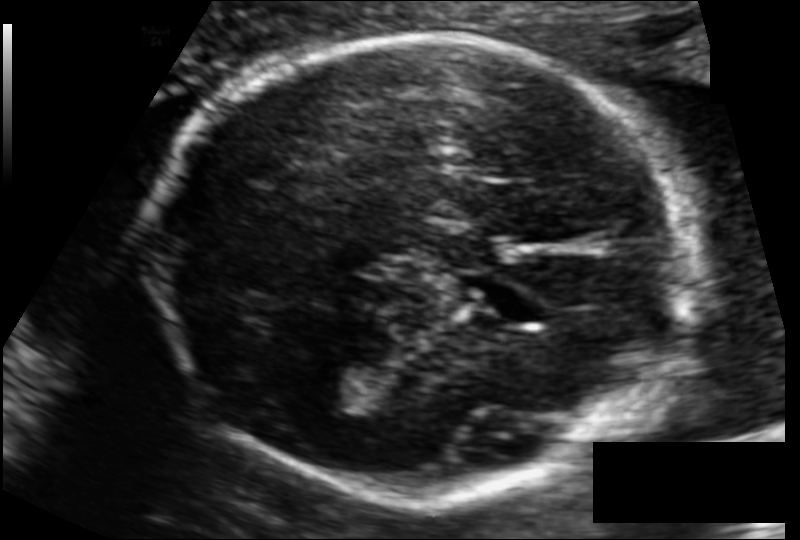
Fetal head ultrasound. Image width: 89.9 mm. Where is the fetal head?

Head bounding box: [152,33,690,495]